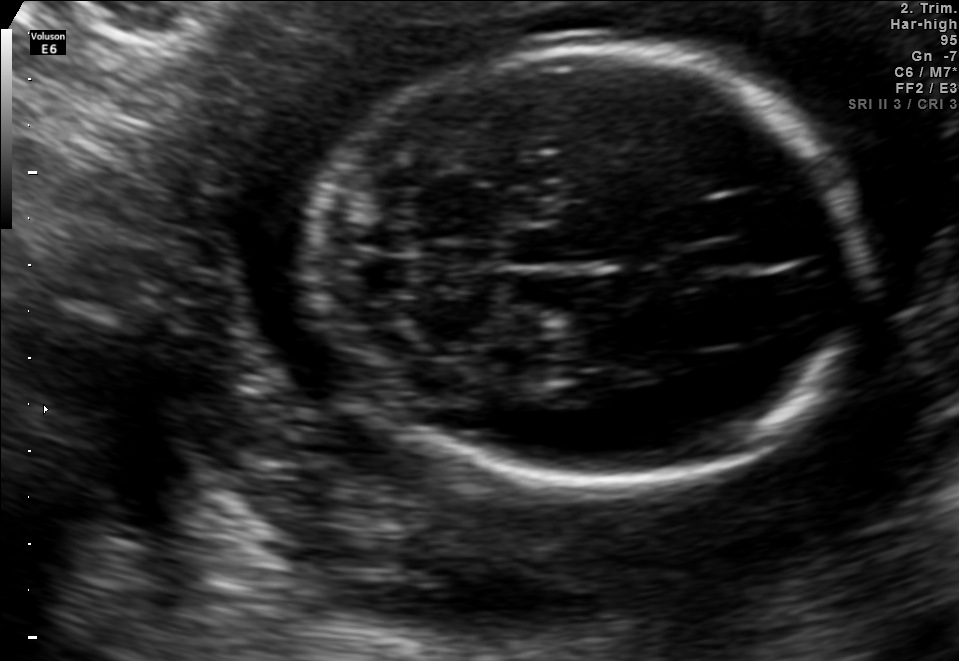
In this fetal brain, trans-cerebellum plane, give the bounding box of the fetal head.

[312,49,855,482]